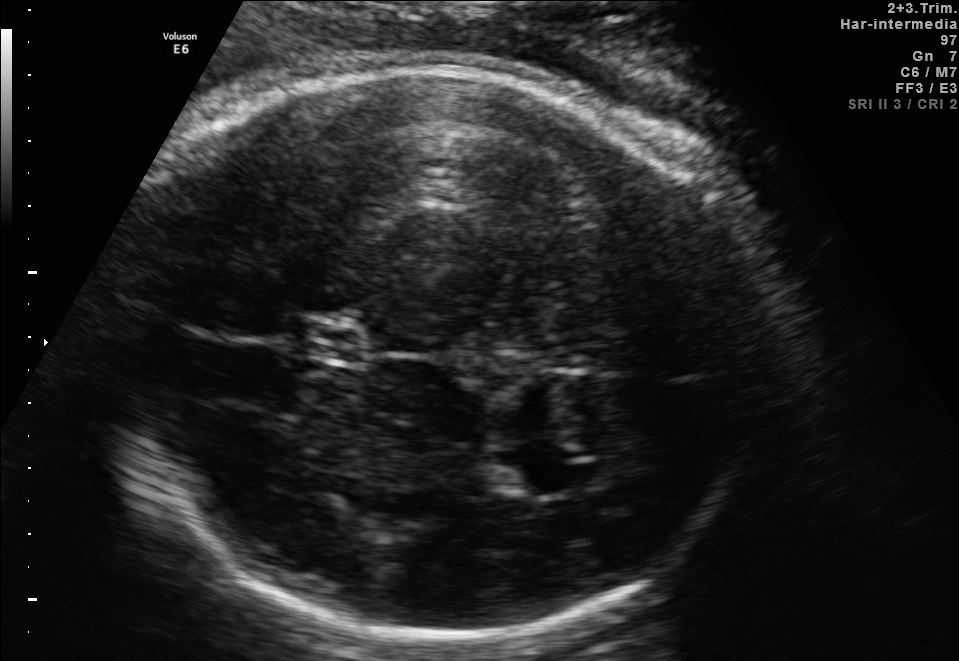
Fetal brain, trans-thalamic plane. Where is the fetal head?

Head bounding box: [96,67,769,634]